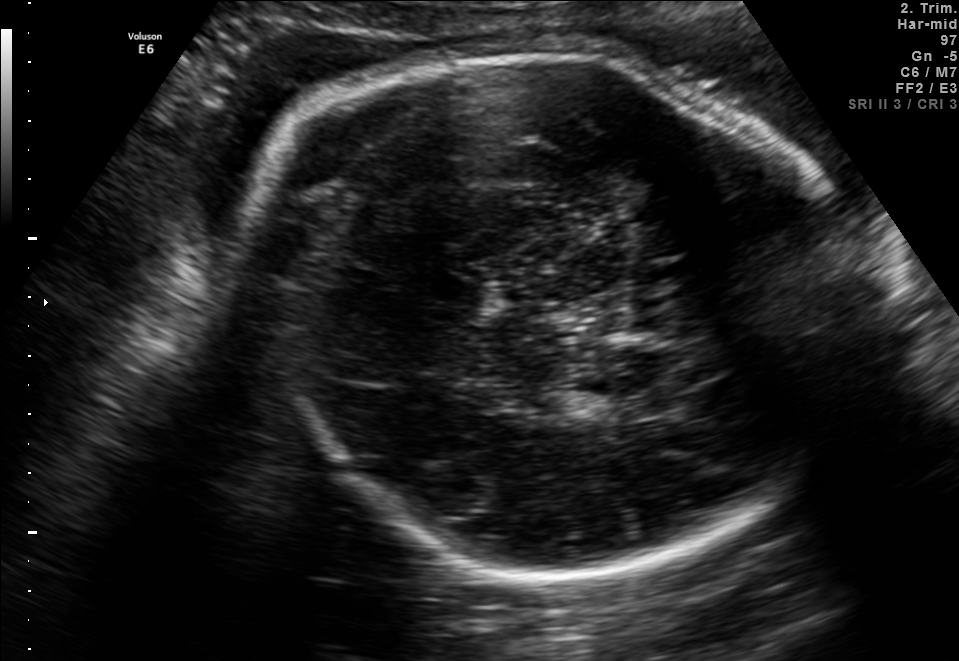
Fetal brain, trans-thalamic plane. Locate the fetal head.

Head: [247,45,830,576]